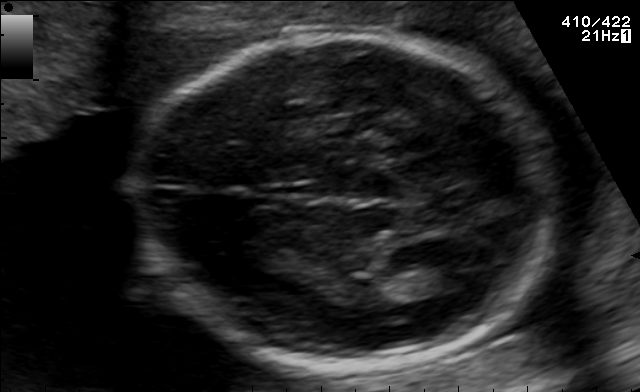
Fetal brain, trans-thalamic plane. Give [x1,y1,x2,y2] bounding boxes for each visible structure among: fetal head, CSP, LV.

Head: [130,34,559,366]
Lateral ventricle: [411,247,496,300]